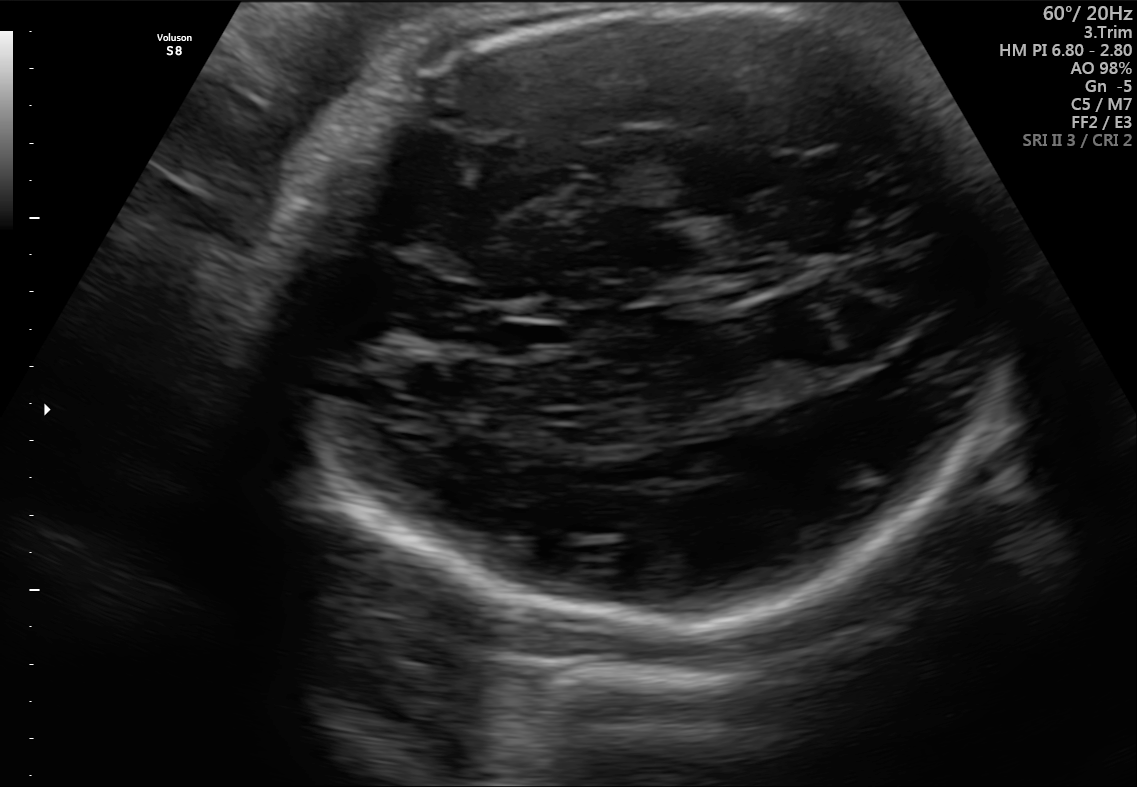
Fetal brain, trans-thalamic plane. Locate the fetal head and, if visible, the cavum septum pellucidum (CSP) and lateral ventricle (LV). Give bounding boxes as [x1,y1,x2,y2].

Head: [268,6,1016,624]